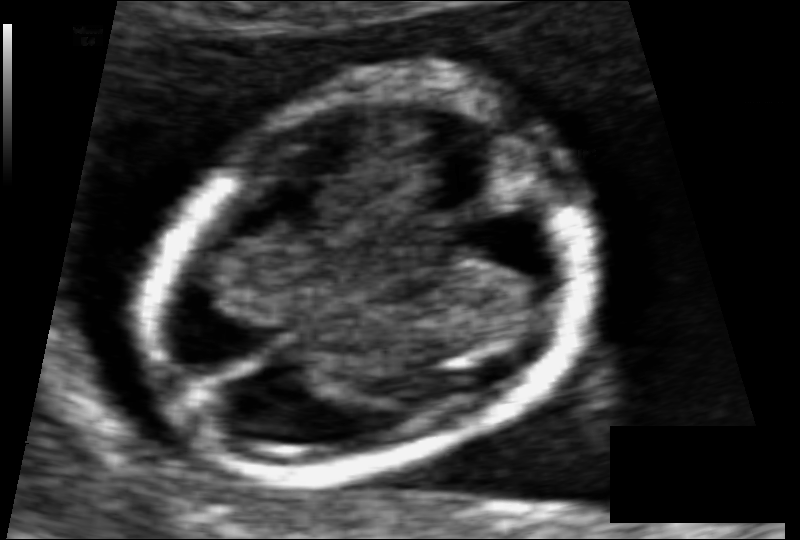
Fetal head ultrasound. Image width: 49.2 mm. Give [x1,y1,x2,y2] bounding boxes for each visible structure among: fetal head, CSP, LV.

Head: [143,87,586,477]